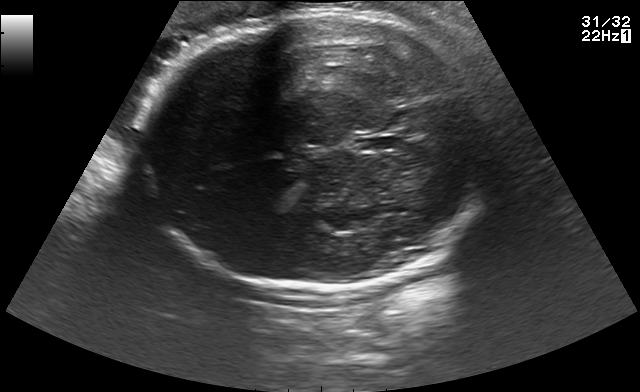
Fetal brain, trans-thalamic plane. Where is the cavum septum pellucidum?

CSP bounding box: [356,135,398,152]